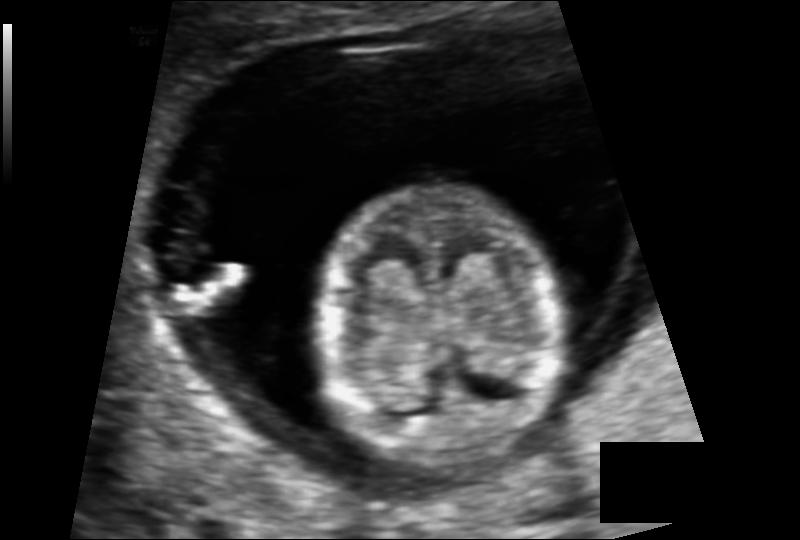
Estimate the fetal head circumference from this 2D ultrasound. Image width: 71.8 mm.

Head circumference: 75.3 mm.